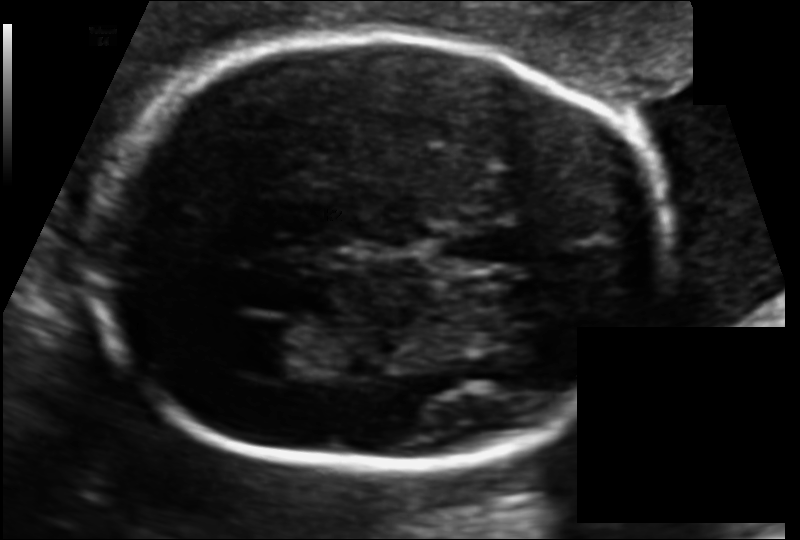
Fetal head ultrasound. Image width: 89.0 mm. Locate the lateral ventricle.

Lateral ventricle: [224,317,316,381]